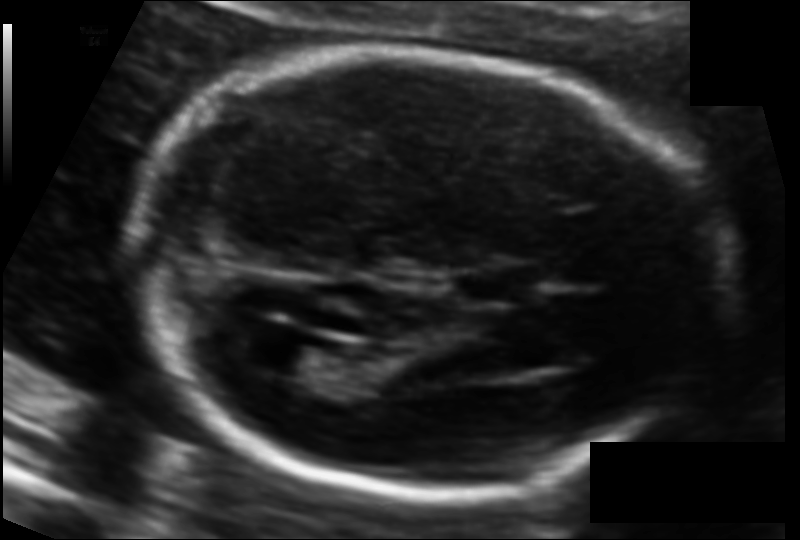
Fetal head ultrasound. Image width: 82.9 mm. Where is the lateral ventricle?

Lateral ventricle bounding box: [253,332,341,393]